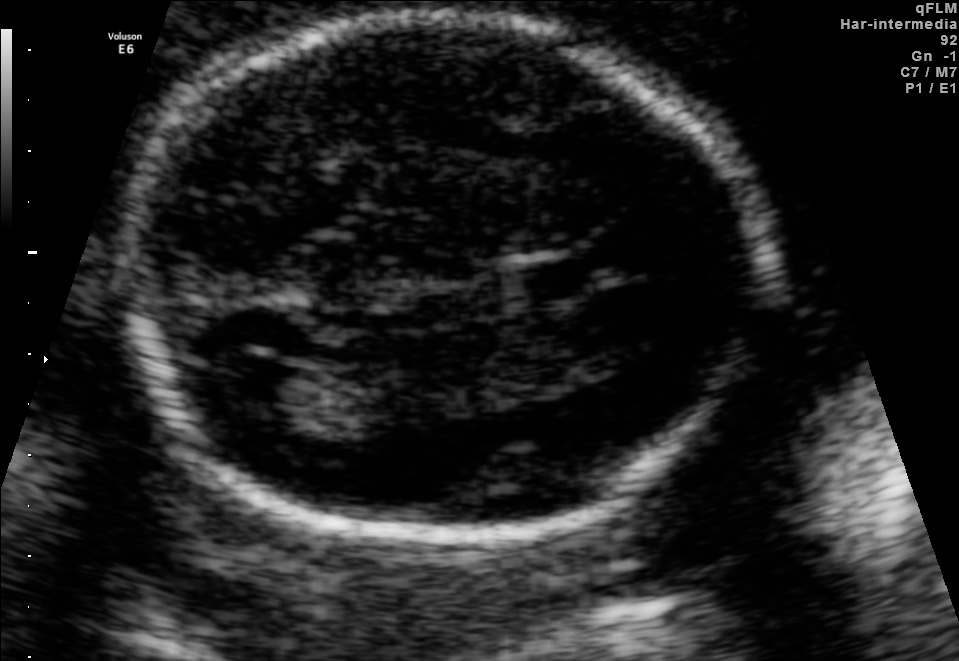
Fetal brain, trans-ventricular plane. Where is the cavum septum pellucidum?

CSP bounding box: [498,241,612,316]